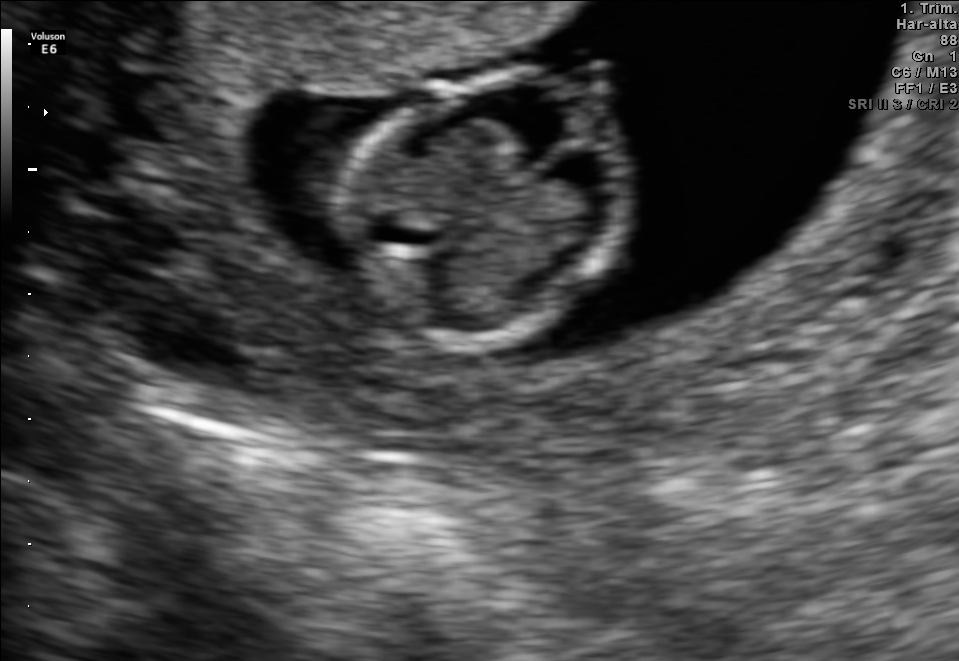
In this fetal brain, trans-thalamic plane, give bounding boxes for the head outline, cavum septum pellucidum (CSP), and lateral ventricle (LV), where visible.

Head: [347,70,638,341]